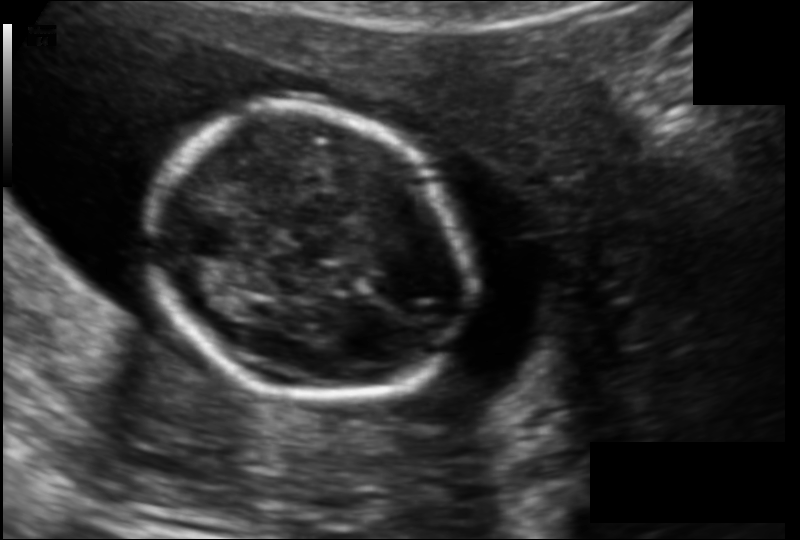
In this fetal head ultrasound, give bounding boxes for the head outline, cavum septum pellucidum (CSP), and lateral ventricle (LV), where visible. Image width: 98.4 mm.

Head: [153,112,473,402]